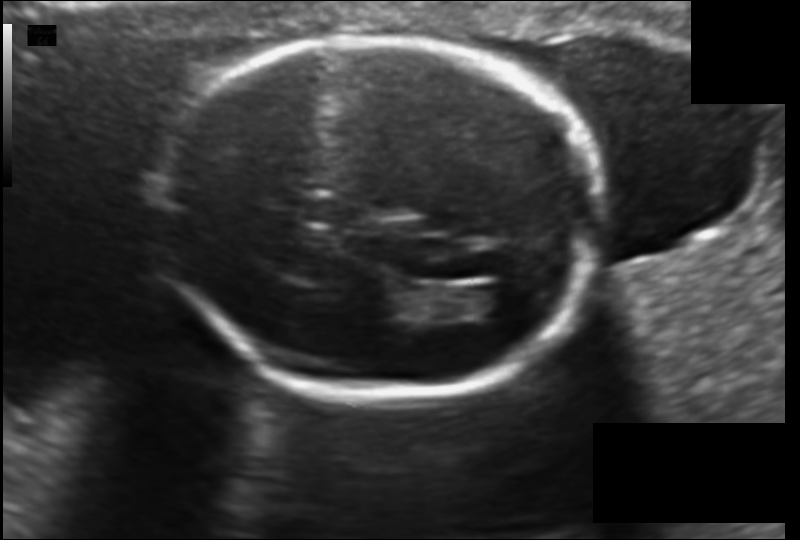
In this fetal head ultrasound, give bounding boxes for the head outline, cavum septum pellucidum (CSP), and lateral ventricle (LV), where visible. Image width: 104.2 mm.

Head: [158,39,598,398]
CSP: [298,189,350,228]
Lateral ventricle: [469,284,521,320]